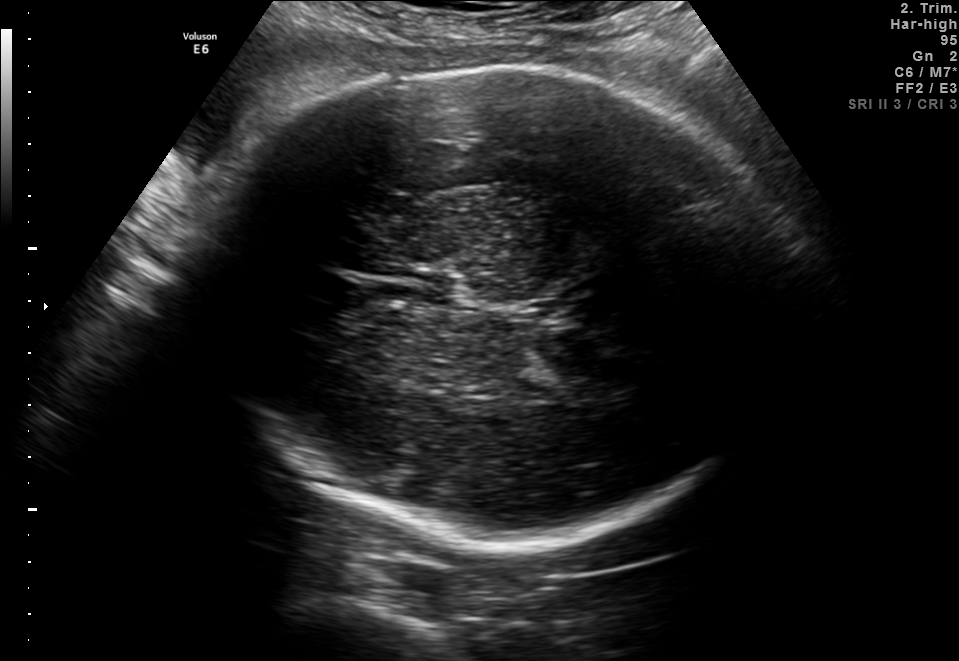
Fetal brain, trans-thalamic plane. Where is the fetal head?

Head bounding box: [203,67,800,548]